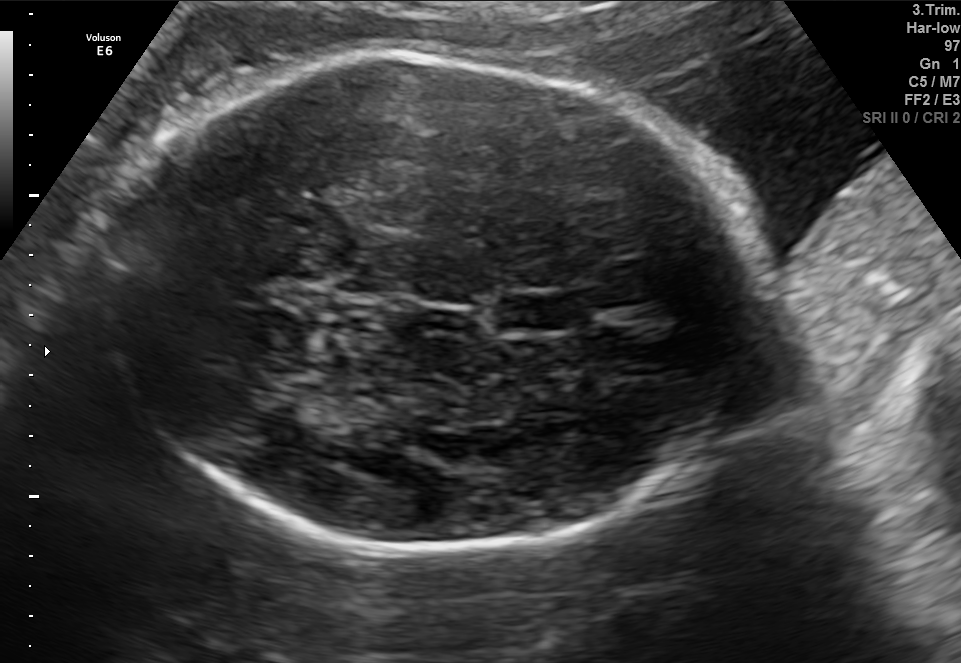
Fetal brain, trans-thalamic plane. Locate the fetal head and, if visible, the cavum septum pellucidum (CSP) and lateral ventricle (LV). Give bounding boxes as [x1,y1,x2,y2].

Head: [93,53,762,550]
CSP: [496,294,562,331]